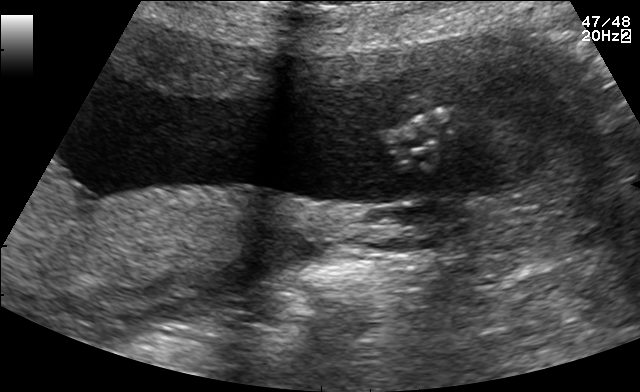
Classify this ultrasound image as one of these — fetal abdomen, fetal brain, fetal femur, fetal thorax, maternal cervix, or other. If it's fetal brain and one of the three standard brain planes (trans-thalamic, trans-cerebellum, trans-ventricular), name which.

Other